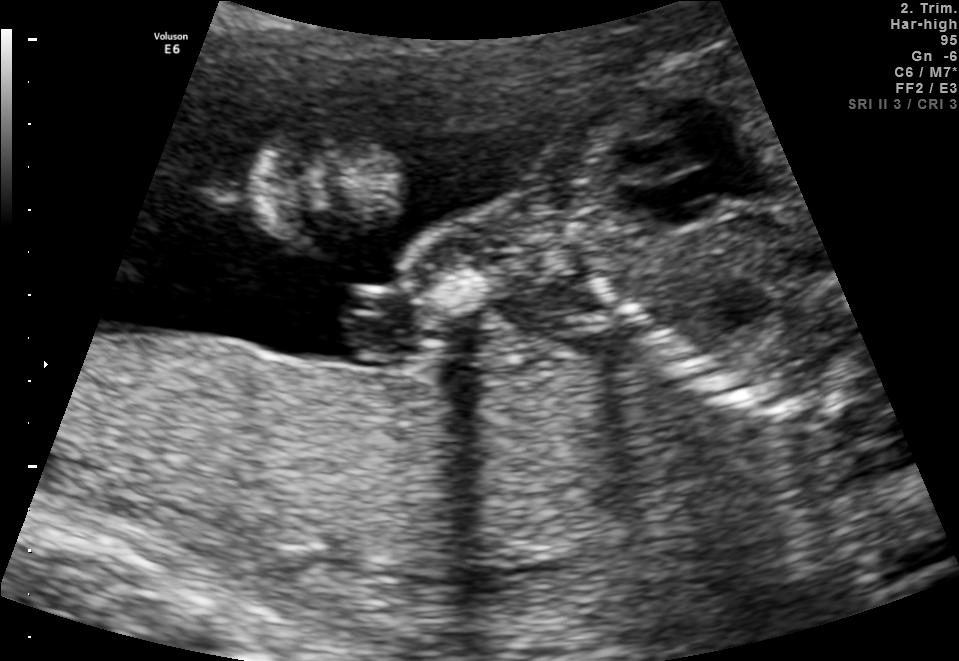
This is a 2D ultrasound frame. Does it show fetal abdomen, fetal brain, fetal femur, fetal thorax, maternal cervix, or other? If it's fetal brain and one of the three standard brain planes (trans-thalamic, trans-cerebellum, trans-ventricular), name which.

Other